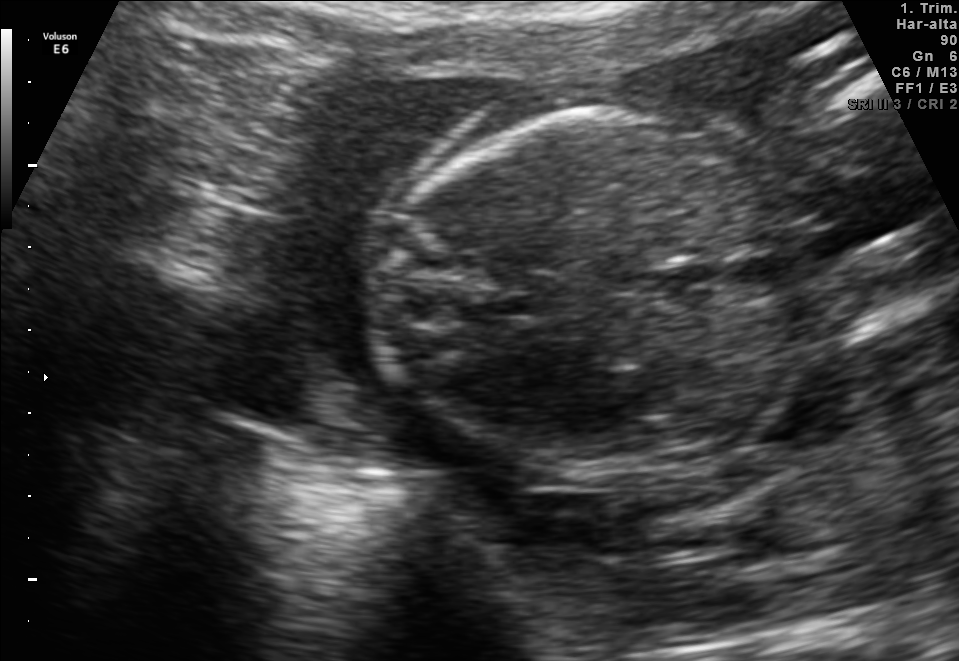
Classify this ultrasound image as one of these — fetal abdomen, fetal brain, fetal femur, fetal thorax, maternal cervix, or other. If it's fetal brain and one of the three standard brain planes (trans-thalamic, trans-cerebellum, trans-ventricular), name which.

Other